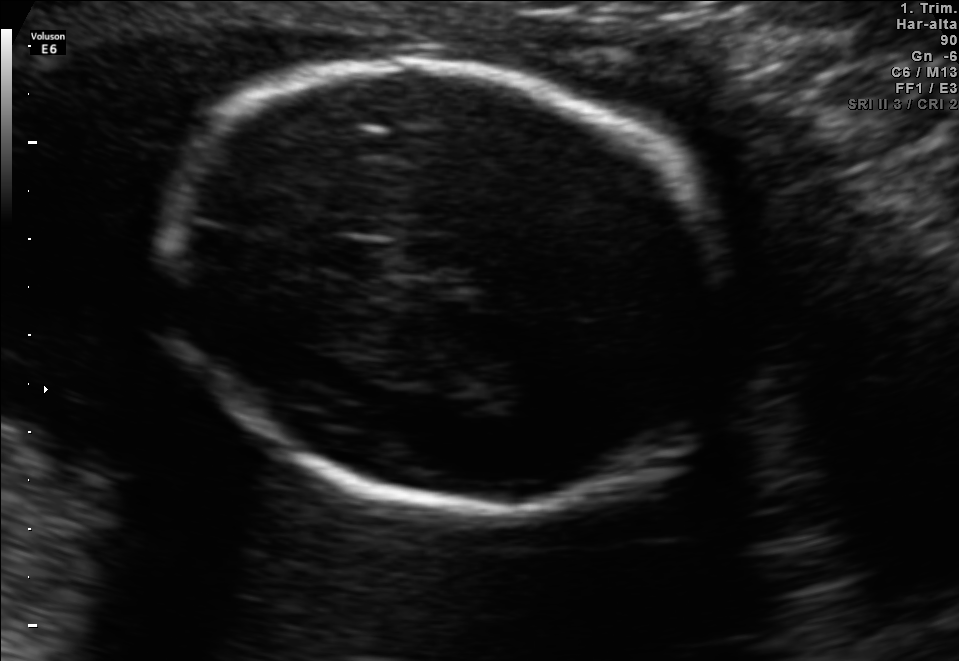
Fetal brain, trans-thalamic plane. Locate the cavum septum pellucidum.

CSP: [328,238,394,274]